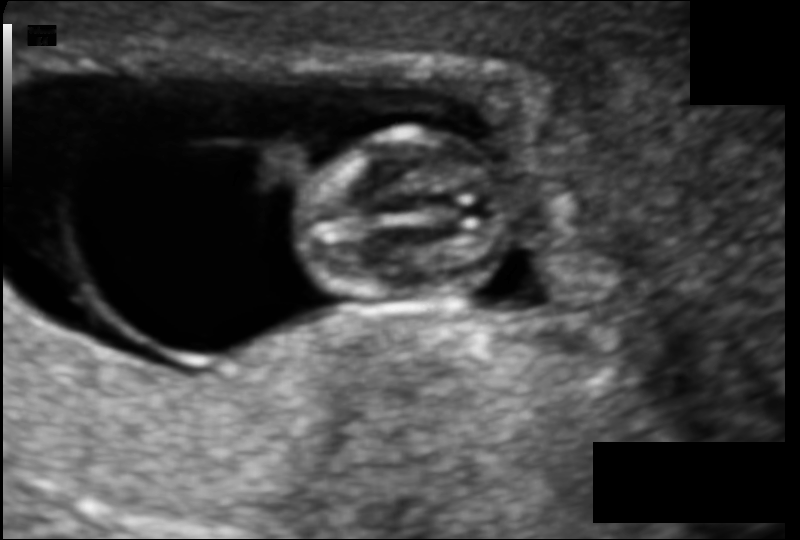
In this fetal head ultrasound, give bounding boxes for the head outline, cavum septum pellucidum (CSP), and lateral ventricle (LV), where visible. Image width: 71.7 mm.

Head: [289,132,512,304]